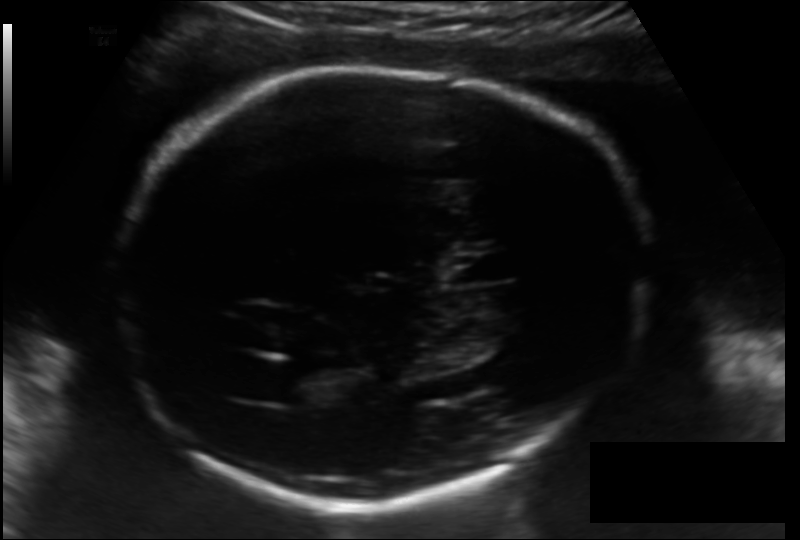
Measure the fetal head circumference shown in this ultrasound image. Image width: 125.8 mm.

Head circumference: 244.7 mm.